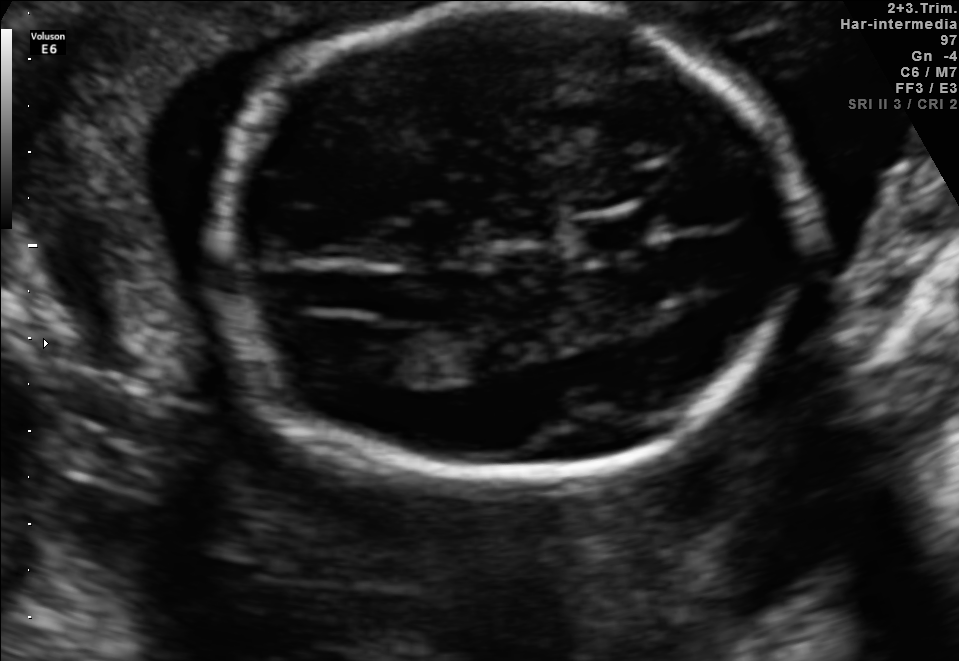
Fetal brain, trans-ventricular plane. Where is the lateral ventricle?

Lateral ventricle bounding box: [334,328,420,379]